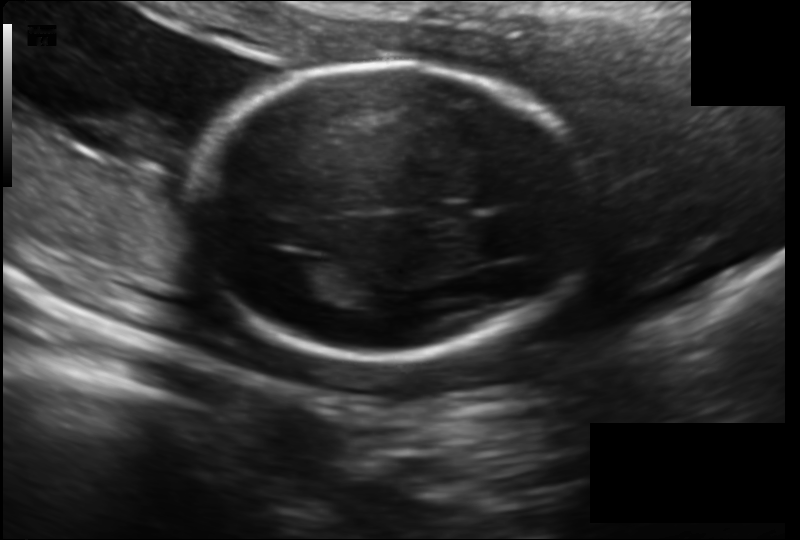
Fetal head ultrasound. Image width: 126.8 mm. Locate the fetal head.

Head: [190,63,586,358]